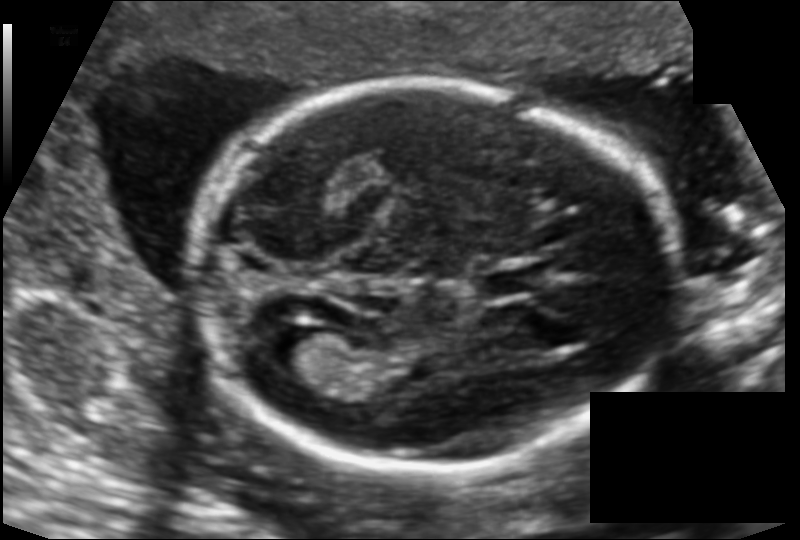
Estimate the fetal head circumference from this 2D ultrasound. Image width: 98.8 mm.

Head circumference: 175.3 mm.